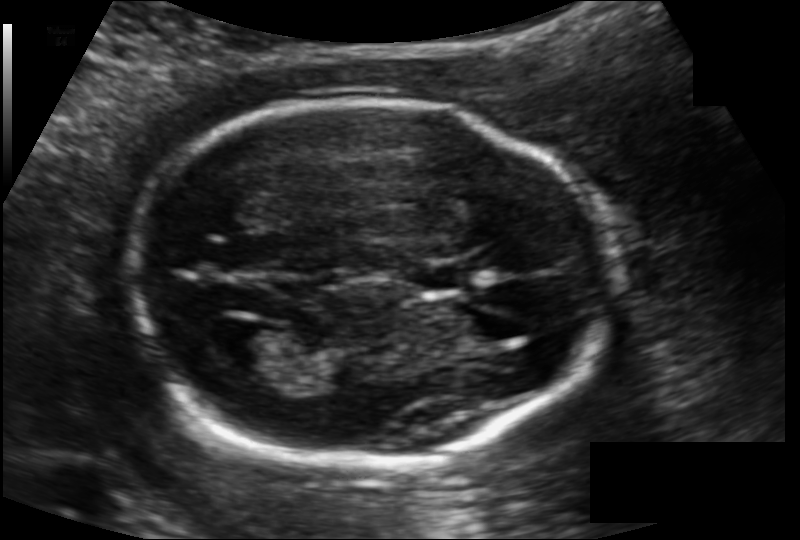
In this fetal head ultrasound, give the bounding box of the lateral ventricle. Image width: 96.5 mm.

[211,322,286,378]